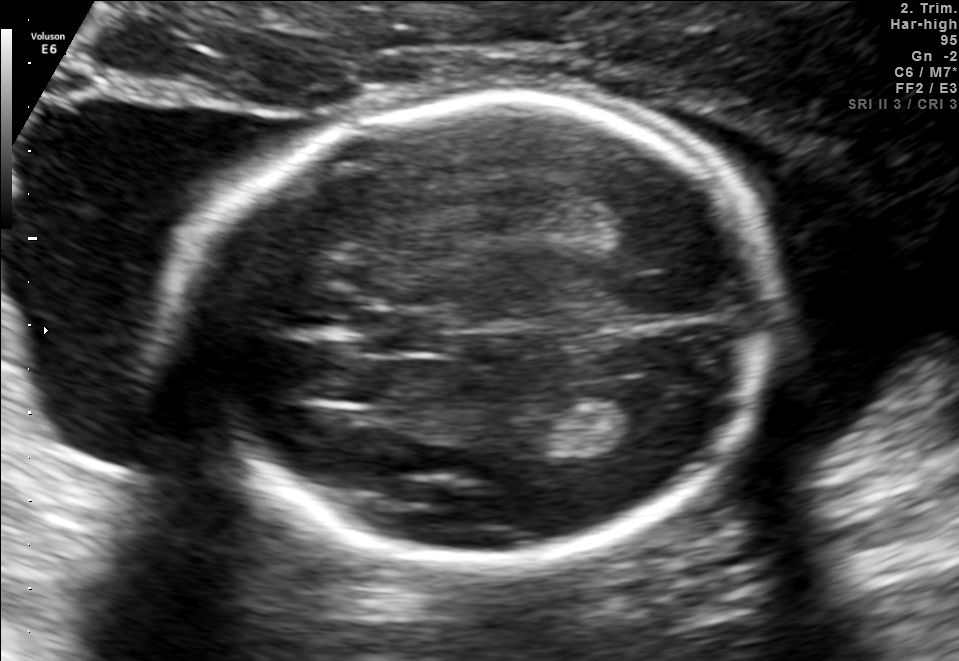
In this fetal brain, trans-thalamic plane, give the bounding box of the lateral ventricle.

[574,372,673,456]